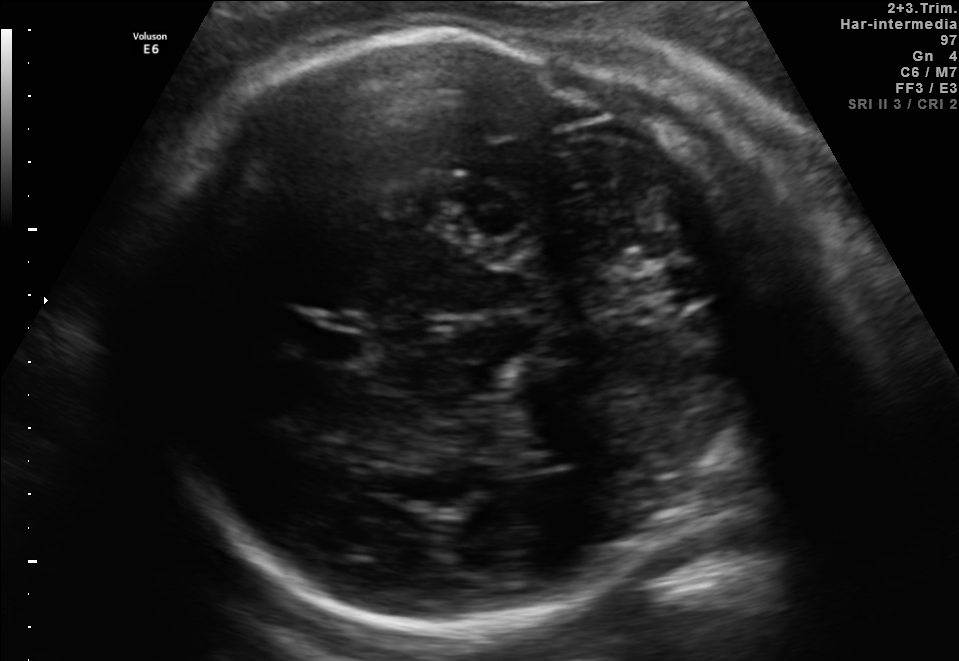
Fetal brain, trans-thalamic plane. Give [x1,y1,x2,y2] bounding boxes for each visible structure among: fetal head, CSP, LV.

Head: [130,32,765,641]
CSP: [300,328,367,365]
Lateral ventricle: [512,435,585,476]